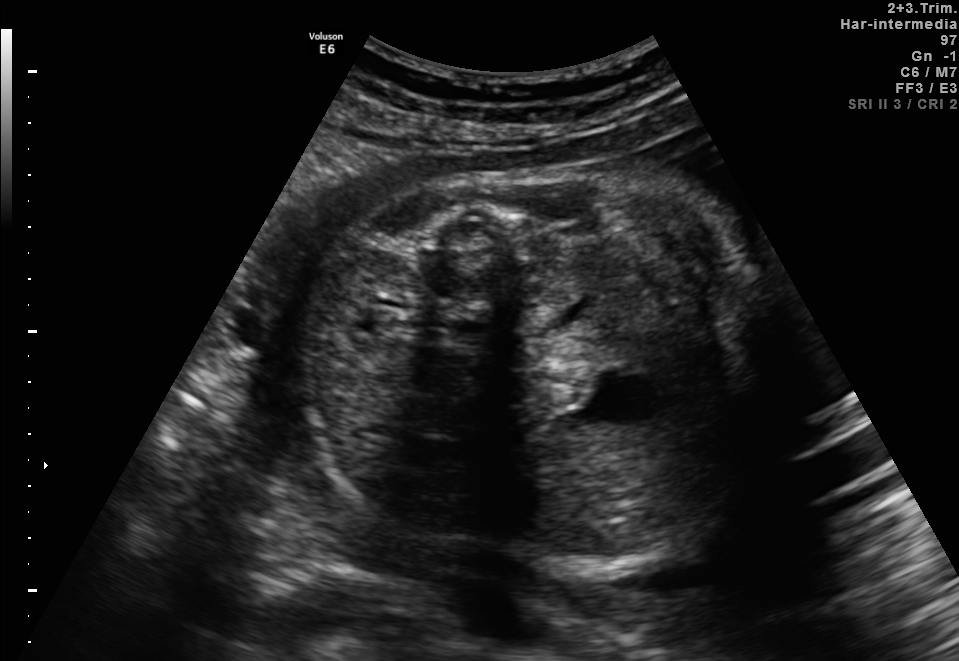
Which standard ultrasound plane is shown: fetal abdomen, fetal brain, fetal femur, fetal thorax, maternal cervix, or other? If it's fetal brain and one of the three standard brain planes (trans-thalamic, trans-cerebellum, trans-ventricular), name which.

Other